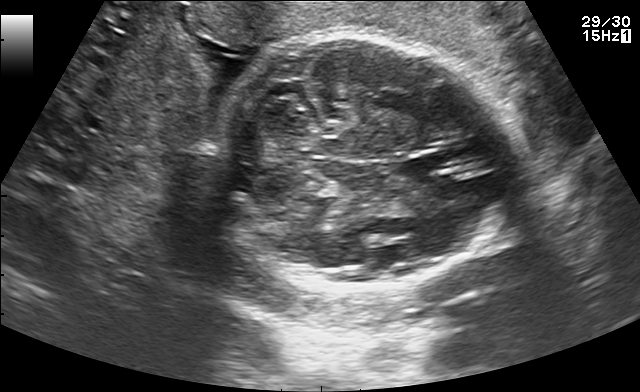
Fetal brain, trans-cerebellum plane. Give [x1,y1,x2,y2] bounding boxes for each visible structure among: fetal head, CSP, LV.

Head: [216,33,505,291]